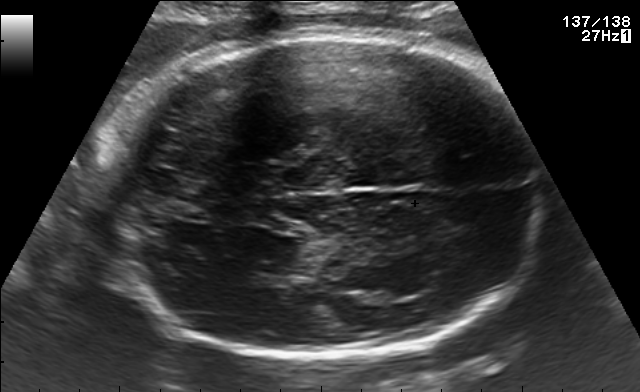
Fetal brain, trans-thalamic plane. Locate the fetal head and, if visible, the cavum septum pellucidum (CSP) and lateral ventricle (LV). Give bounding boxes as [x1,y1,x2,y2].

Head: [97,34,543,361]